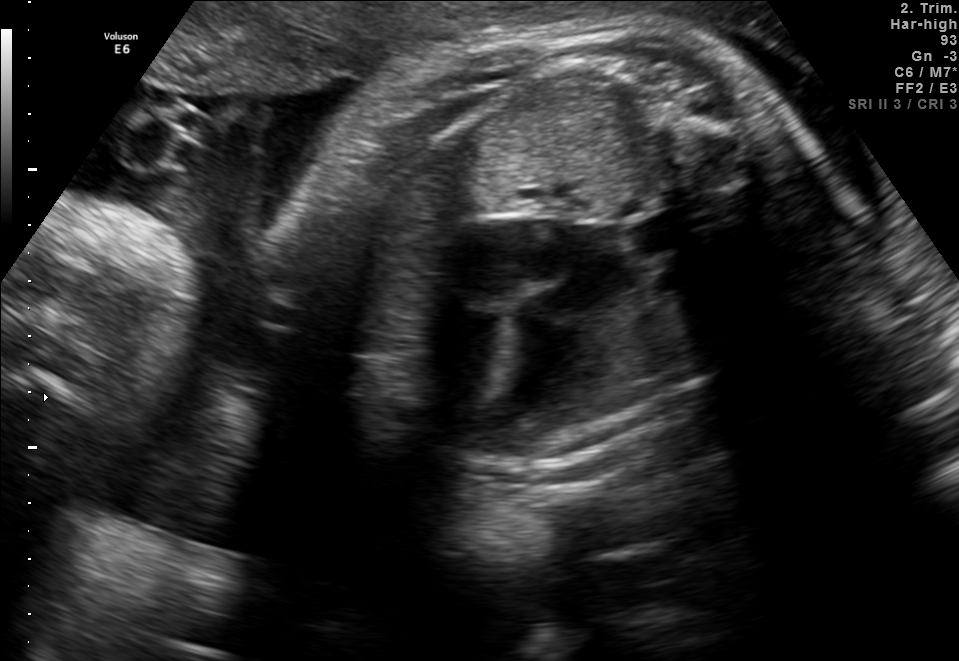
Identify the standard plane in this ultrasound image: fetal abdomen, fetal brain, fetal femur, fetal thorax, maternal cervix, or other. If it's fetal brain and one of the three standard brain planes (trans-thalamic, trans-cerebellum, trans-ventricular), name which.

Fetal thorax